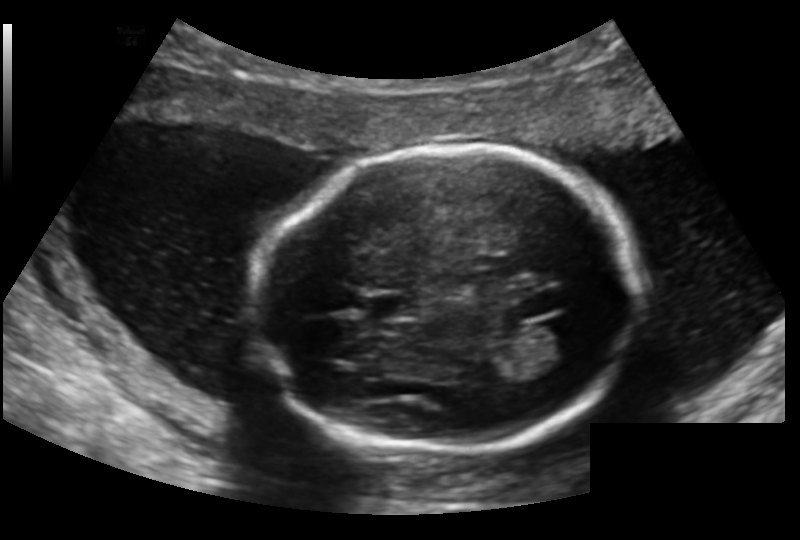
Fetal head ultrasound. Image width: 127.4 mm. Locate the fetal head and, if visible, the cavum septum pellucidum (CSP) and lateral ventricle (LV). Give bounding boxes as [x1,y1,x2,y2].

Head: [254,146,638,453]
CSP: [366,295,416,318]
Lateral ventricle: [531,313,595,366]